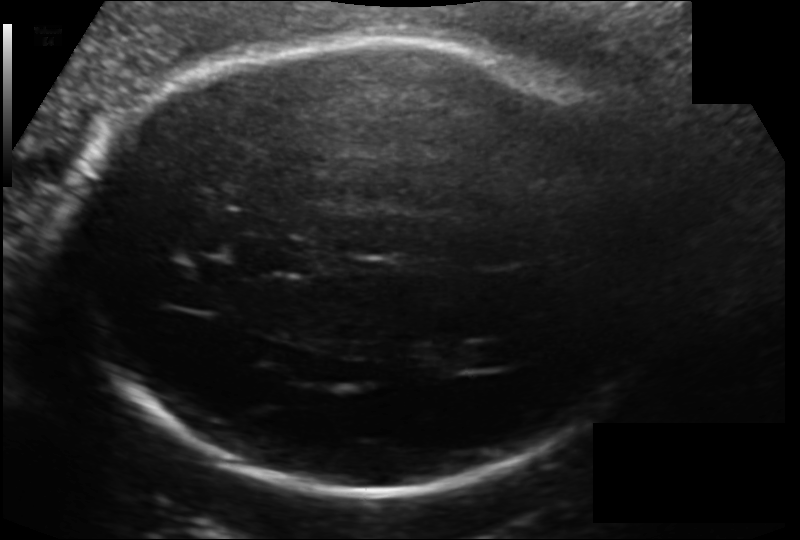
In this fetal head ultrasound, give the bounding box of the cavum septum pellucidum. Image width: 123.2 mm.

[255,233,320,279]